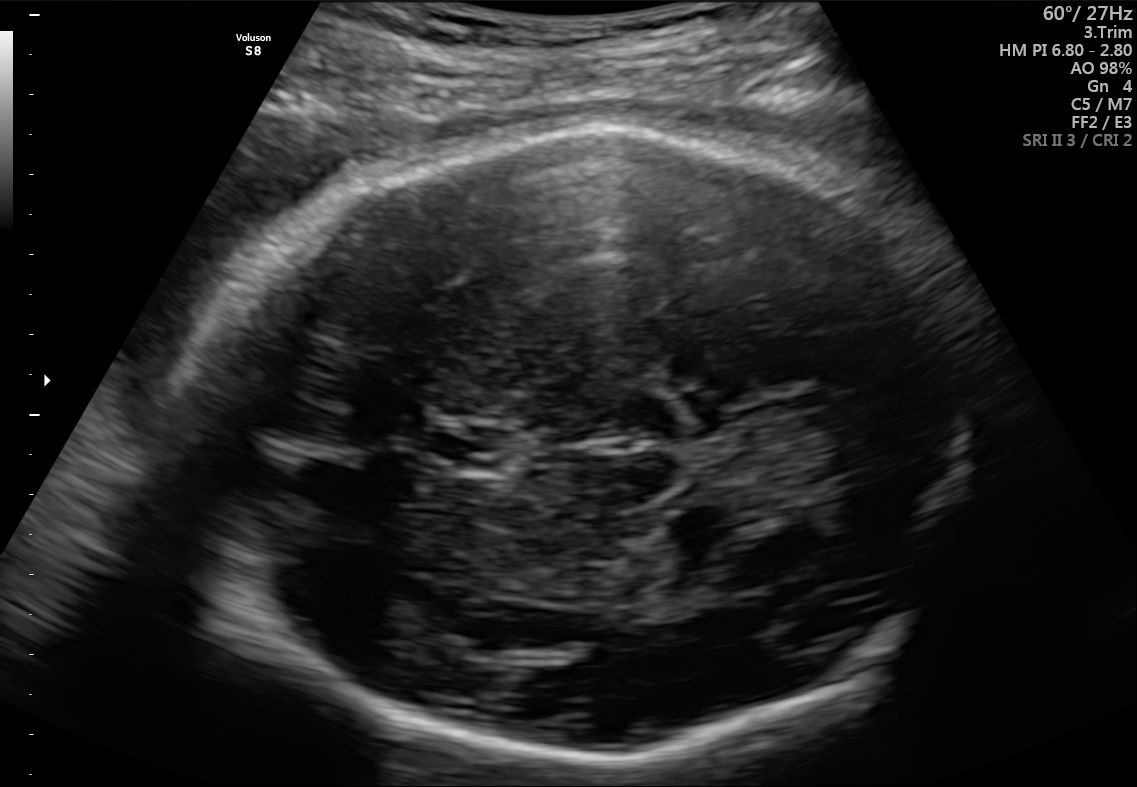
In this fetal brain, trans-thalamic plane, give the bounding box of the fetal head.

[192,126,971,768]